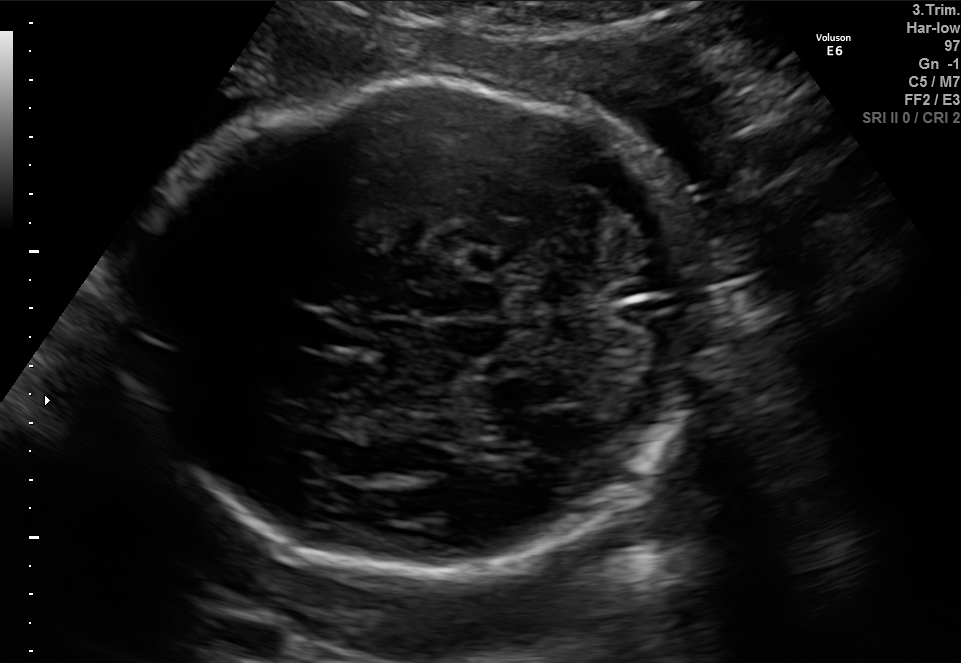
In this fetal brain, trans-cerebellum plane, give the bounding box of the fetal head.

[126,77,698,578]